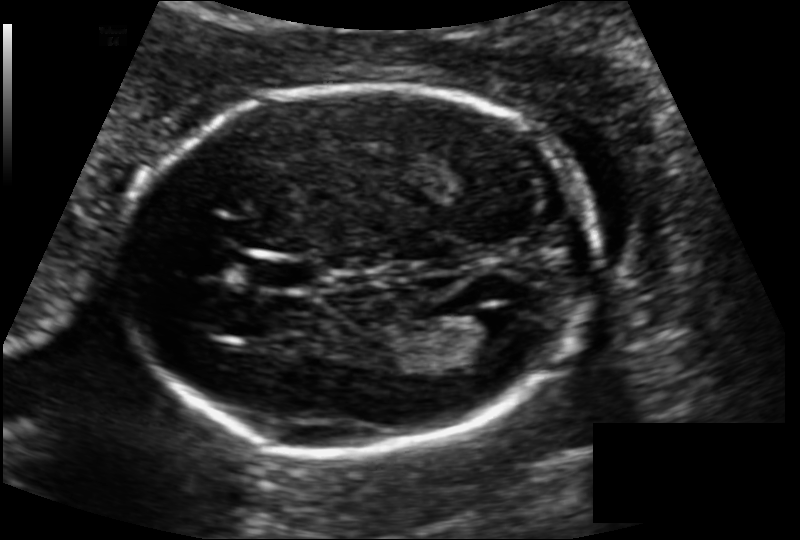
Fetal head ultrasound. Image width: 99.0 mm. Locate the cavum septum pellucidum.

CSP: [246,253,317,295]